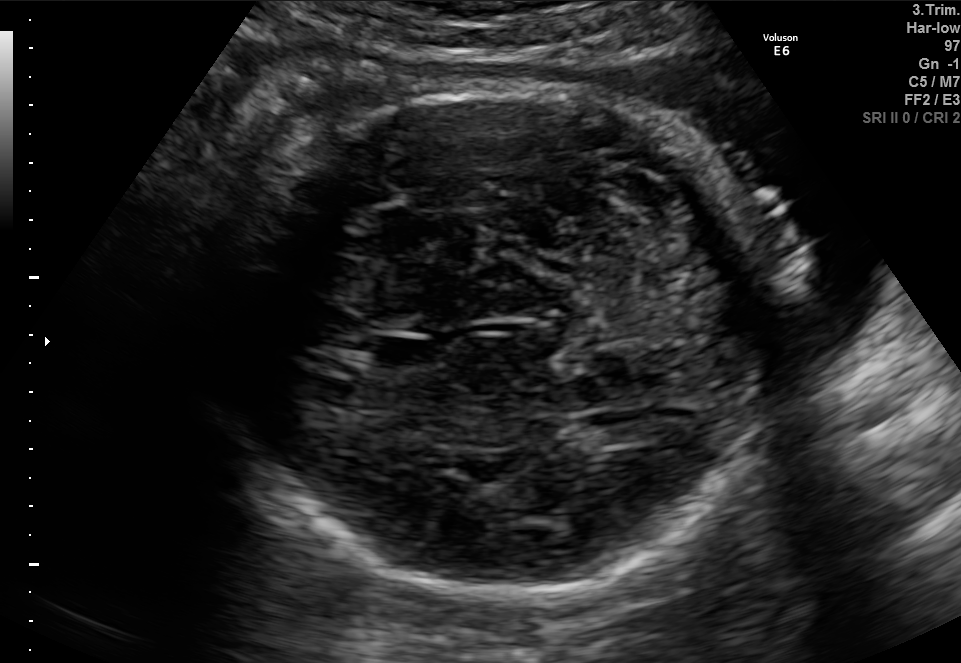
In this fetal brain, trans-cerebellum plane, give bounding boxes for the head outline, cavum septum pellucidum (CSP), and lateral ventricle (LV), where visible.

Head: [209,87,780,590]
CSP: [373,333,438,371]